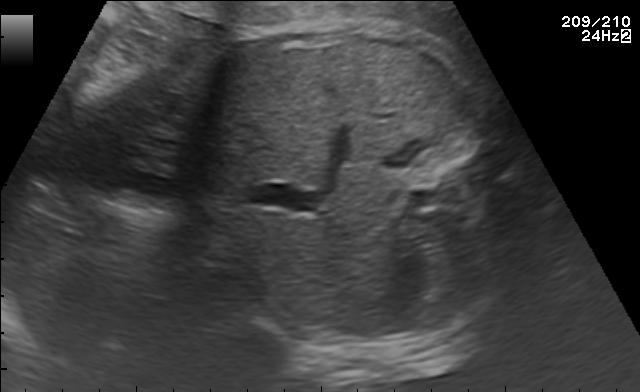
Which standard ultrasound plane is shown: fetal abdomen, fetal brain, fetal femur, fetal thorax, maternal cervix, or other? If it's fetal brain and one of the three standard brain planes (trans-thalamic, trans-cerebellum, trans-ventricular), name which.

Fetal abdomen